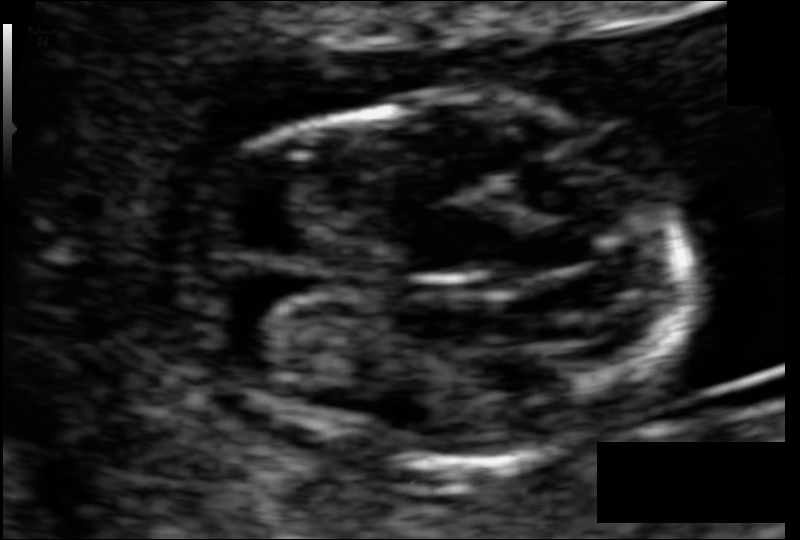
From this fetal ultrasound, estimate the head circumference (image width 41.8 mm).

Head circumference: 74.6 mm.